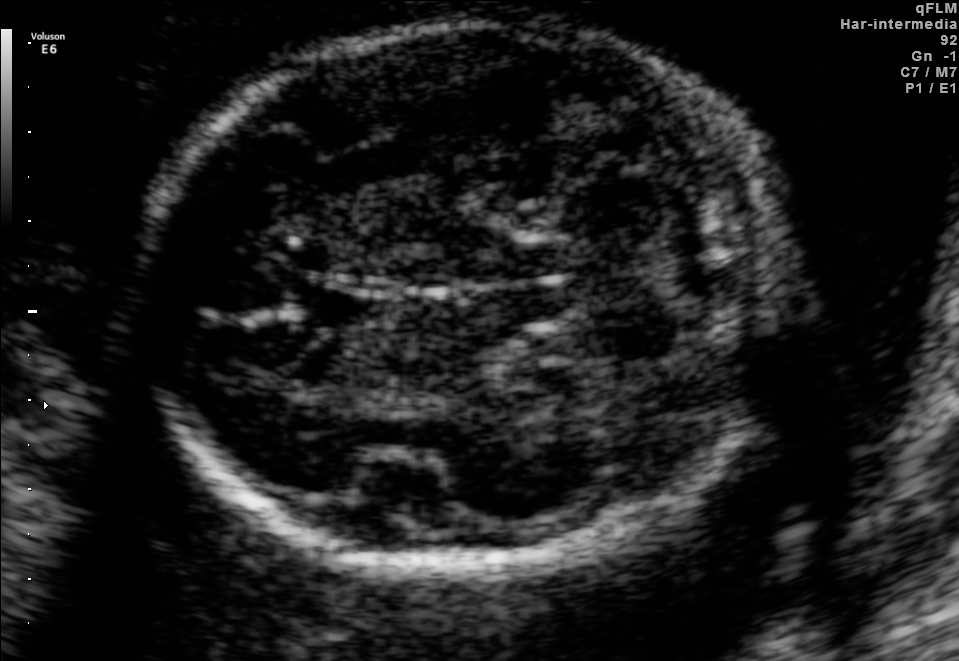
In this fetal brain, trans-cerebellum plane, give the bounding box of the fetal head.

[145,28,776,567]